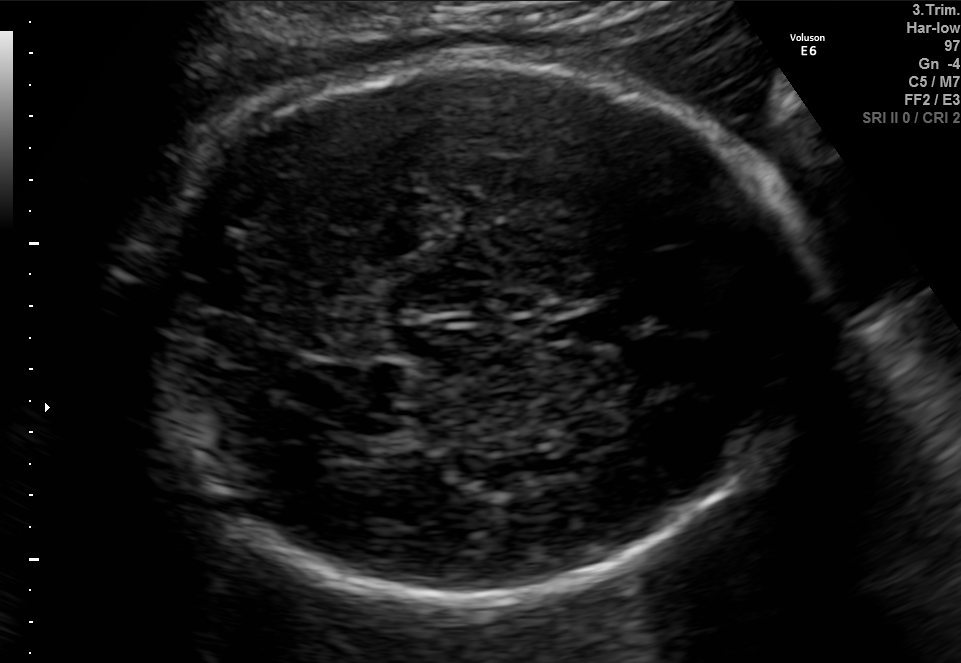
Fetal brain, trans-thalamic plane. Where is the fetal head?

Head bounding box: [133,59,812,606]